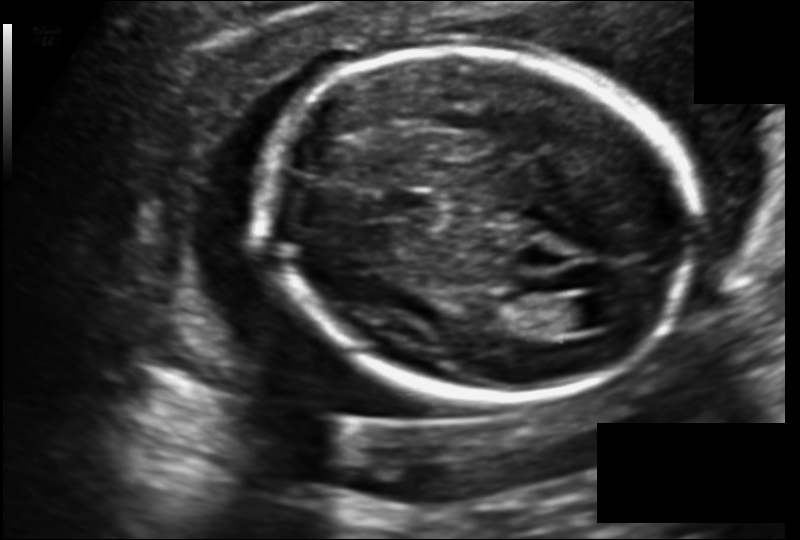
Fetal head ultrasound. Image width: 111.6 mm. Locate the fetal head.

Head: [263,47,692,398]